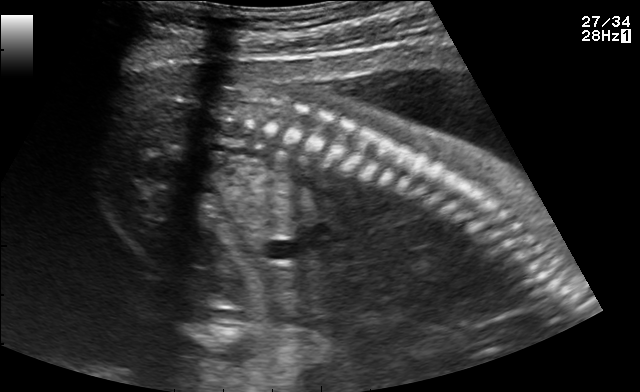
Which standard ultrasound plane is shown: fetal abdomen, fetal brain, fetal femur, fetal thorax, maternal cervix, or other? If it's fetal brain and one of the three standard brain planes (trans-thalamic, trans-cerebellum, trans-ventricular), name which.

Other